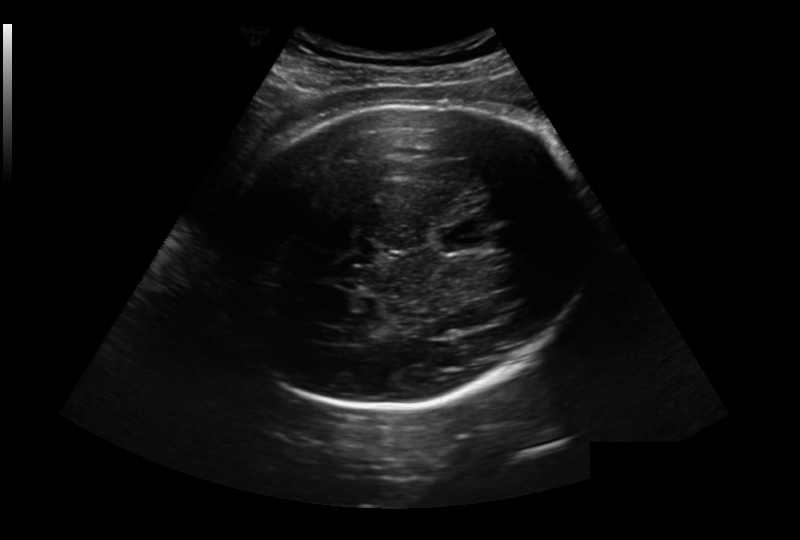
Fetal head ultrasound. Image width: 224.8 mm. Where is the cavum septum pellucidum?

CSP bounding box: [435,220,494,255]